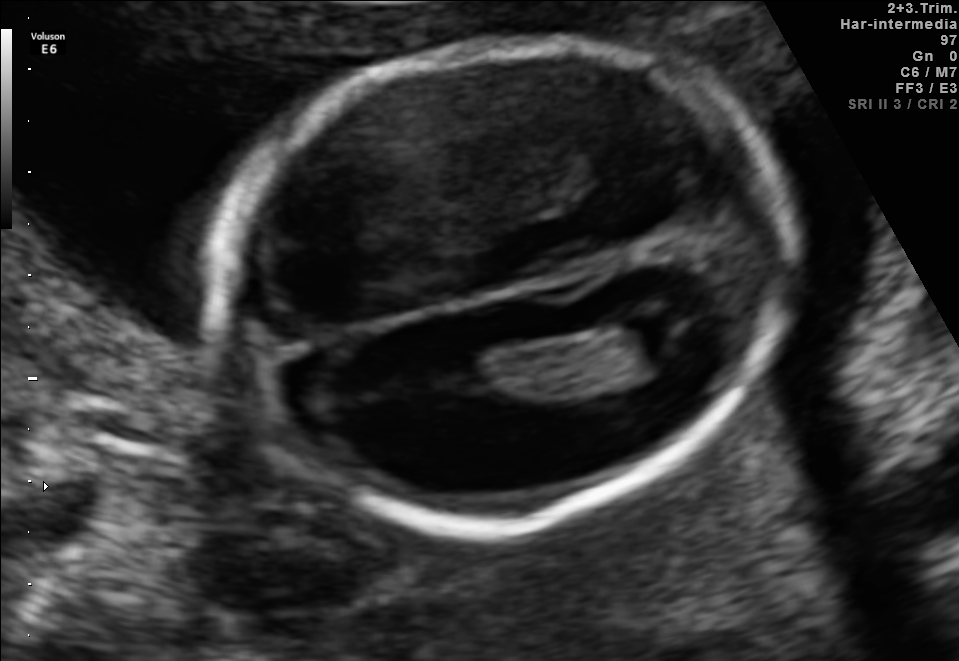
In this fetal brain, trans-ventricular plane, give the bounding box of the fetal head.

[206,26,807,541]